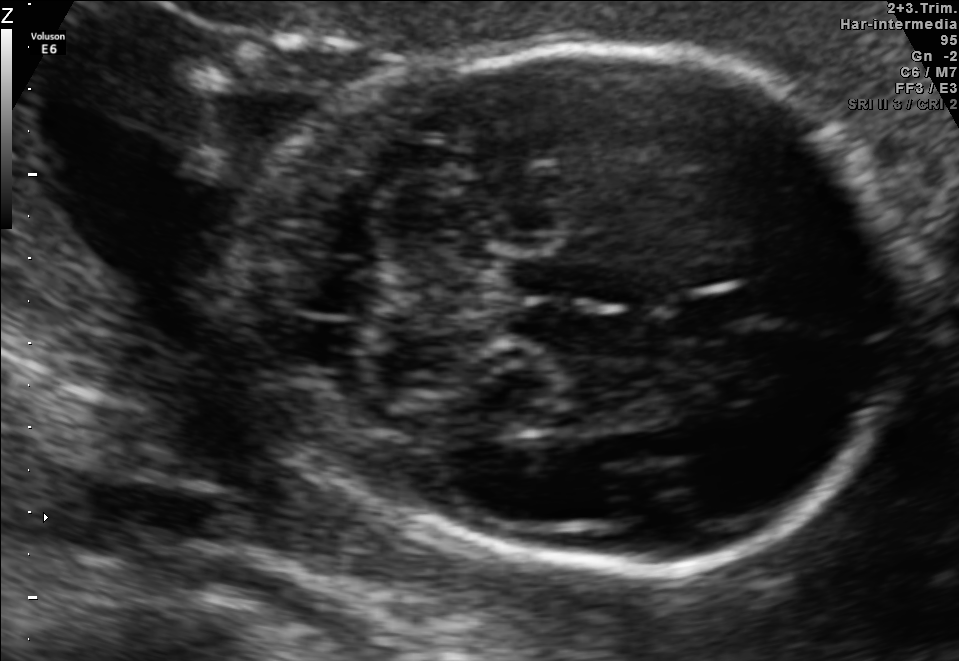
Fetal brain, trans-cerebellum plane. Locate the fetal head.

Head: [234,46,913,569]